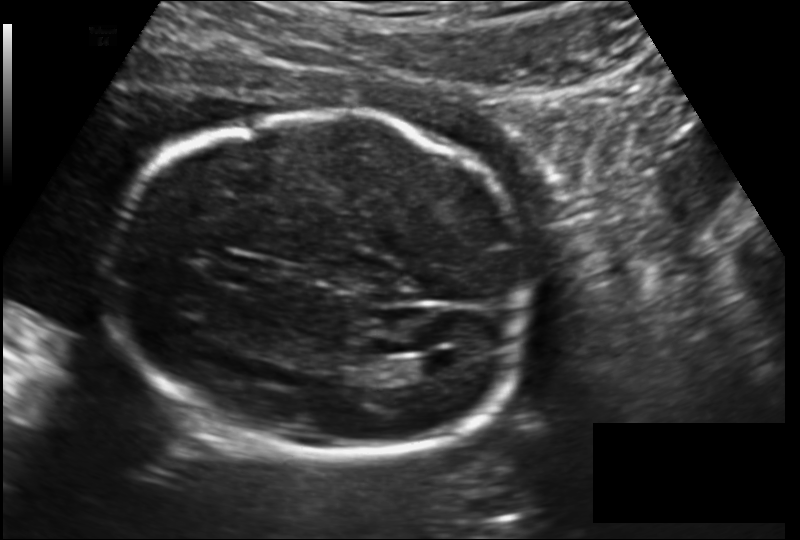
In this fetal head ultrasound, give the bounding box of the lateral ventricle. Image width: 125.8 mm.

[411,349,461,382]